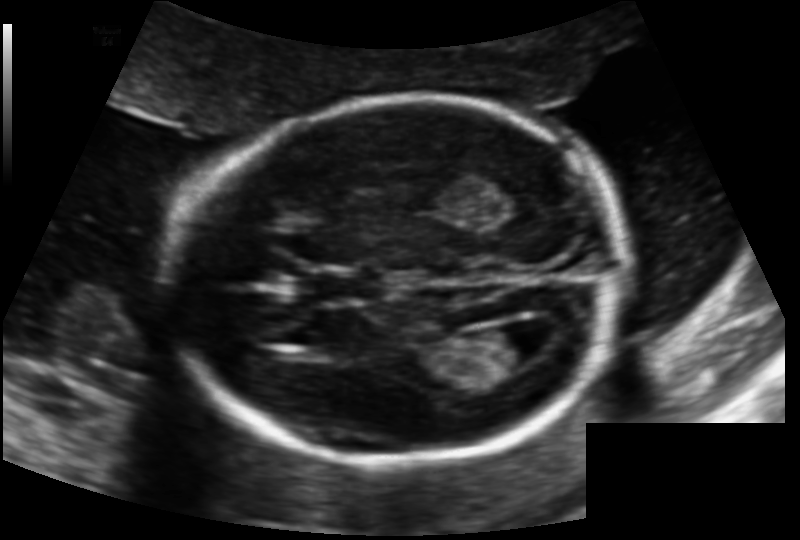
Fetal head ultrasound. Image width: 104.9 mm. Locate the fetal head and, if visible, the cavum septum pellucidum (CSP) and lateral ventricle (LV). Give bounding boxes as [x1,y1,x2,y2].

Head: [174,97,624,464]
CSP: [311,269,383,302]
Lateral ventricle: [468,319,546,377]